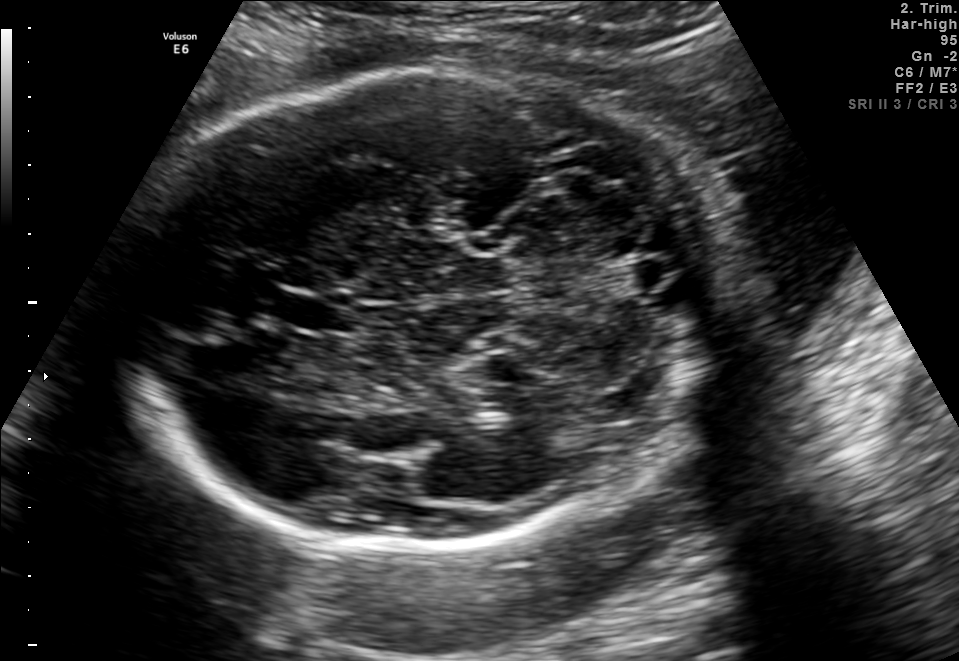
Fetal brain, trans-cerebellum plane. Give [x1,y1,x2,y2] bounding boxes for each visible structure among: fetal head, CSP, LV.

Head: [123,71,720,554]
CSP: [269,283,353,342]